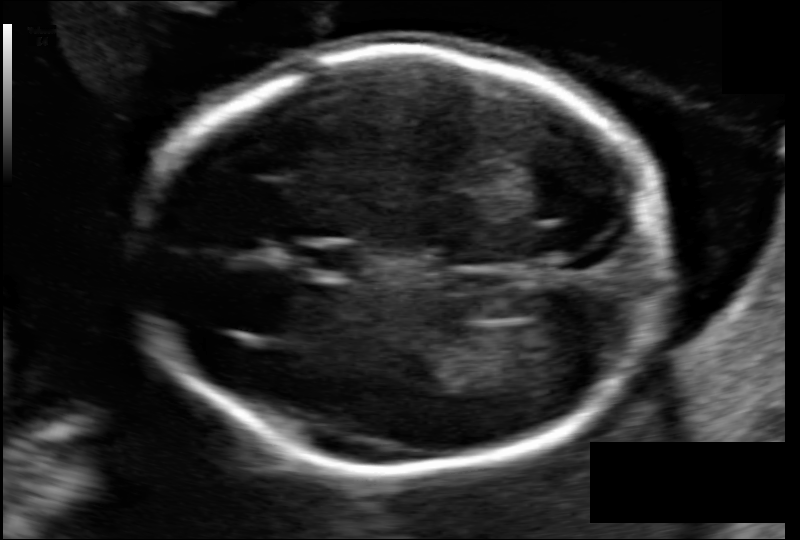
What is the fetal head circumference? Image width is 82.2 mm.

156.3 mm